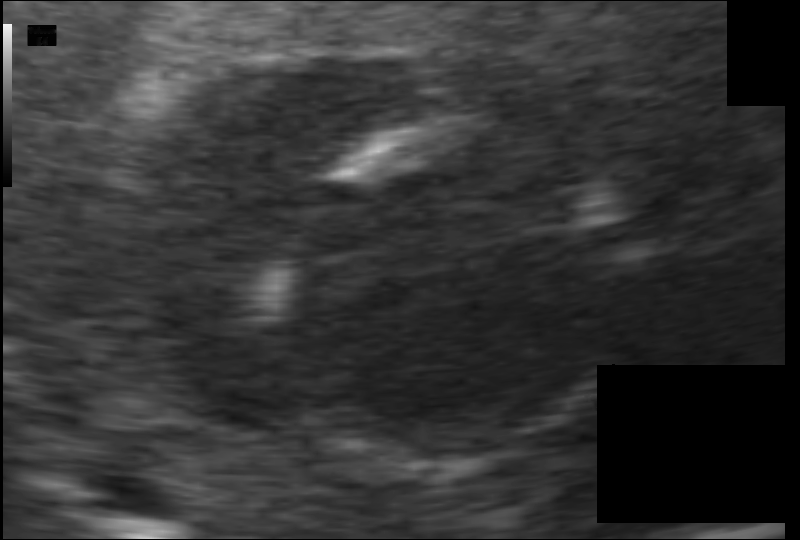
In this fetal head ultrasound, give the bounding box of the fetal head. Image width: 55.7 mm.

[274,122,622,471]